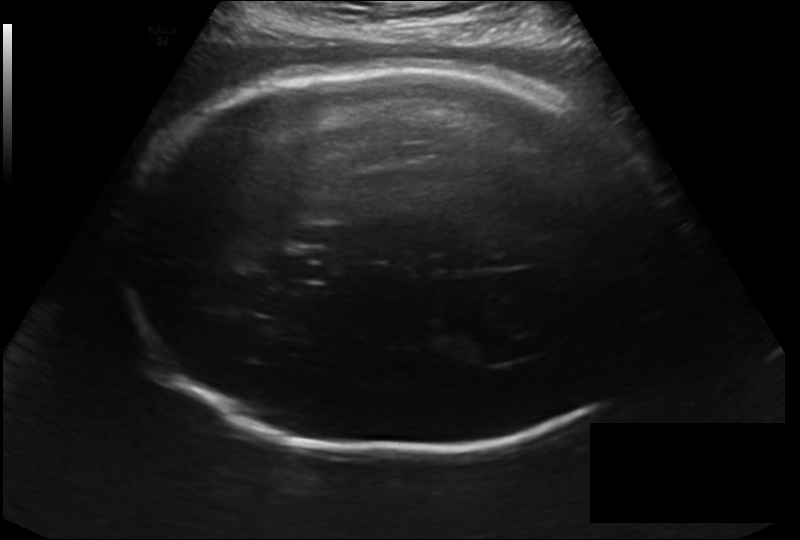
In this fetal head ultrasound, give the bounding box of the lateral ventricle. Image width: 171.6 mm.

[467,334,531,369]